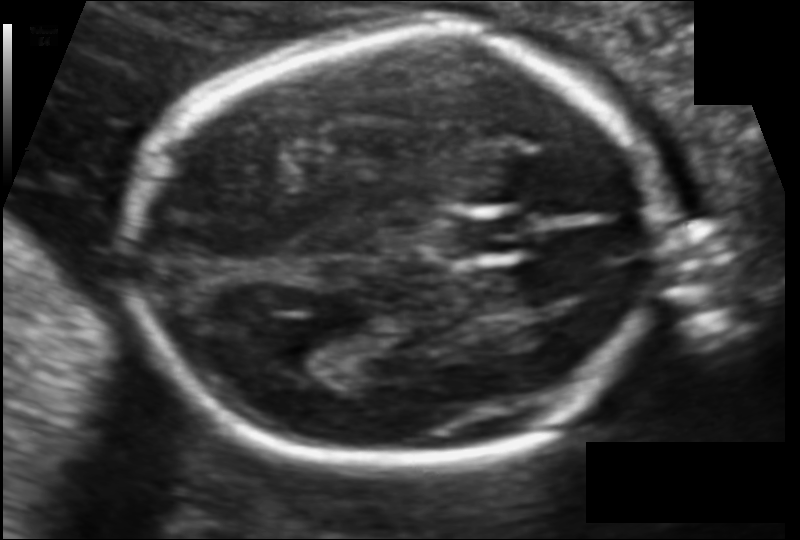
Estimate the fetal head circumference from this 2D ultrasound.

Head circumference: 167.4 mm (image width 84.9 mm).